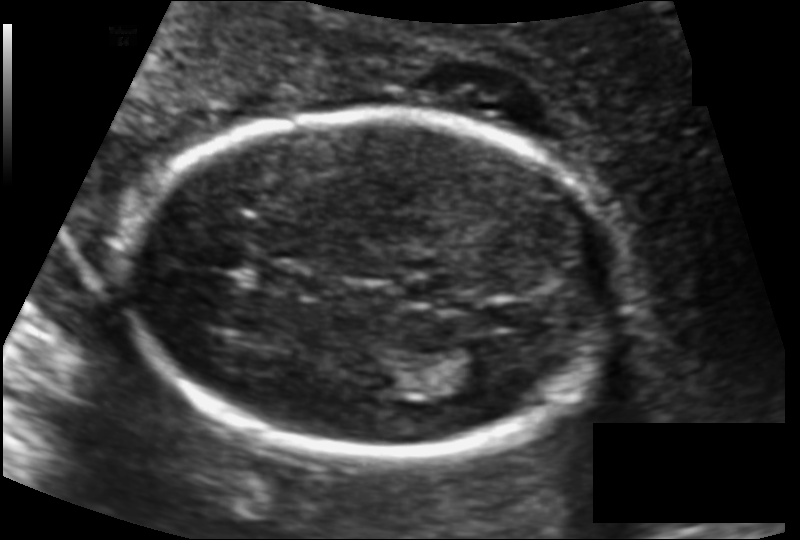
Fetal head ultrasound. Image width: 93.7 mm. Where is the cavum septum pellucidum?

CSP bounding box: [251,259,319,303]